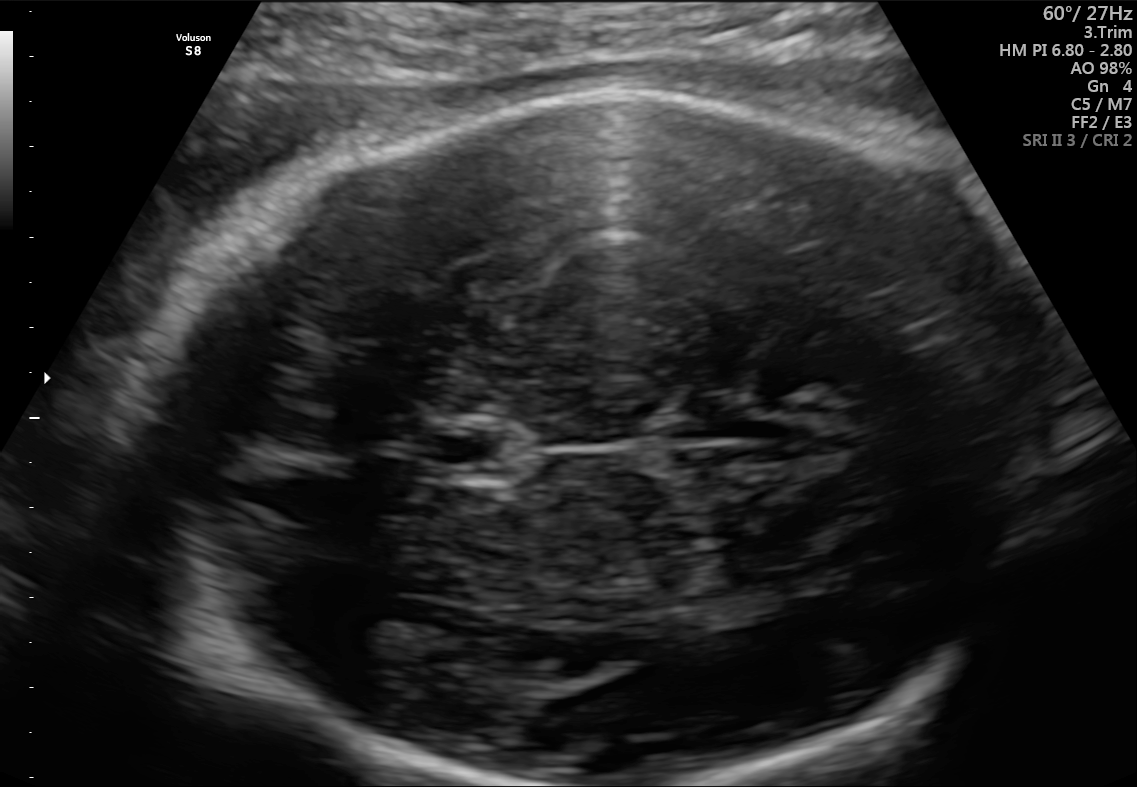
Fetal brain, trans-thalamic plane. Locate the fetal head.

Head: [124,88,1069,785]